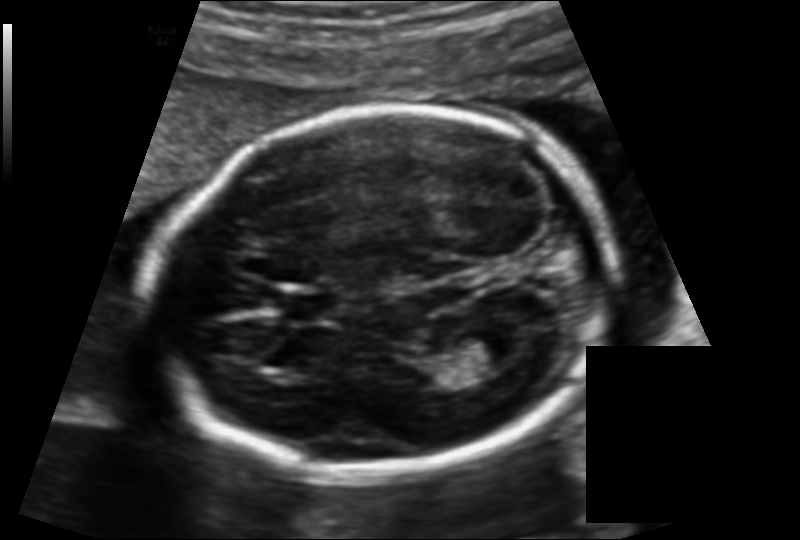
Fetal head ultrasound. Image width: 104.7 mm. Locate the cavum septum pellucidum.

CSP: [280,291,334,325]